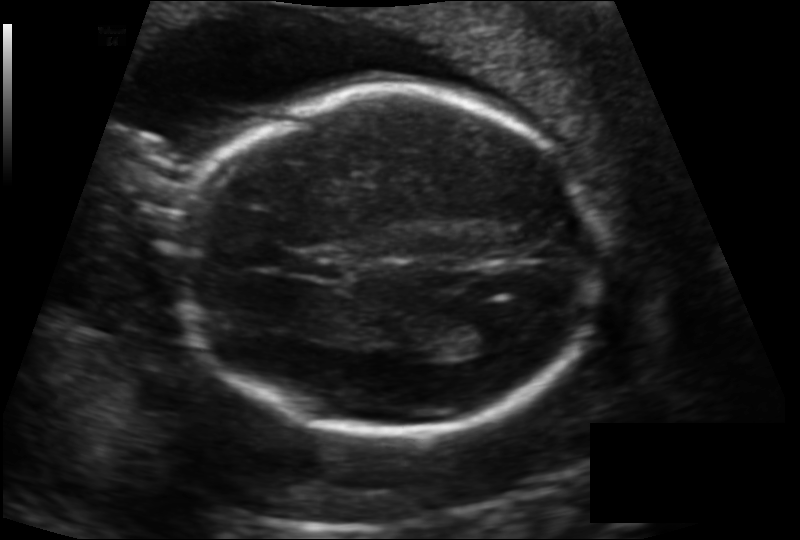
What is the fetal head circumference? Image width is 113.2 mm.

176.6 mm